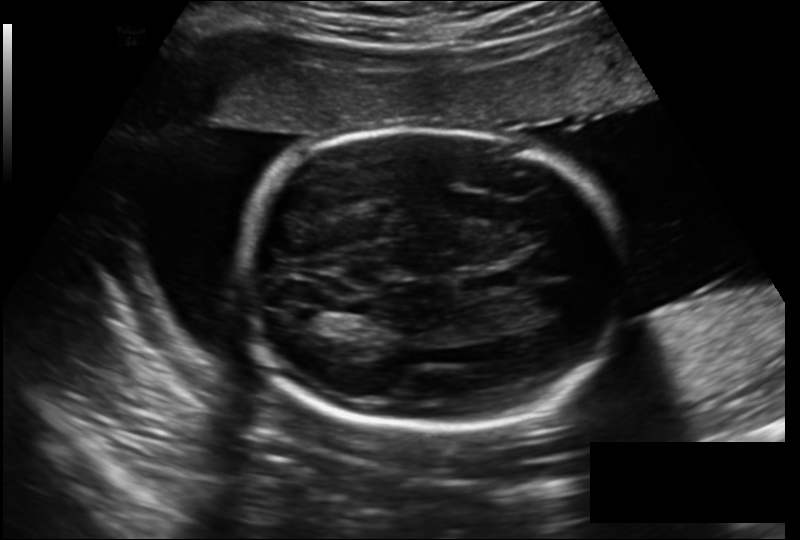
Fetal head ultrasound. Image width: 164.7 mm. Locate the fetal head.

Head: [239,128,626,430]